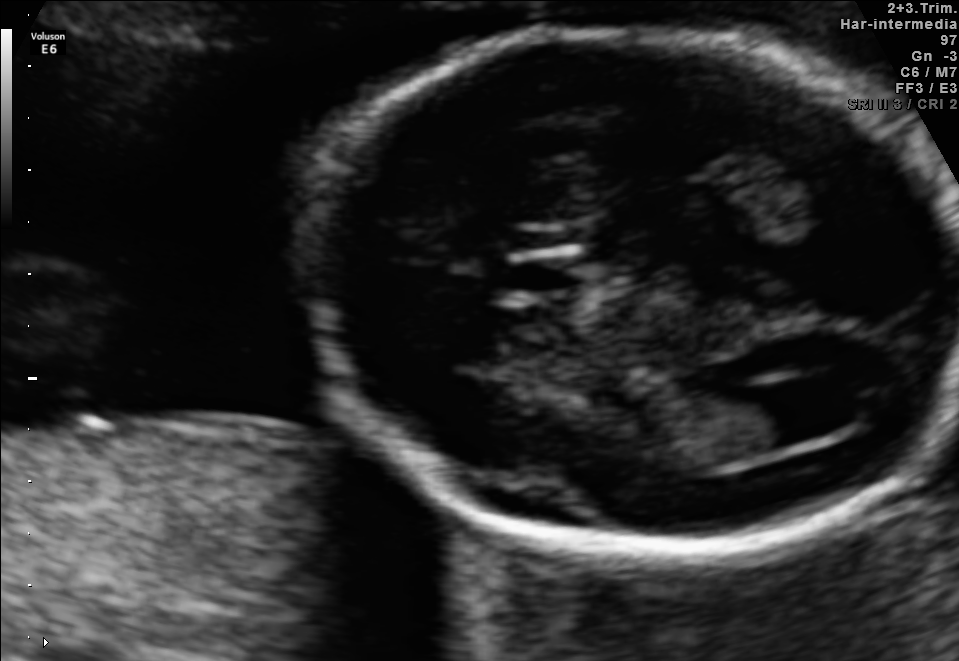
In this fetal brain, trans-ventricular plane, give the bounding box of the fetal head.

[293,27,958,556]